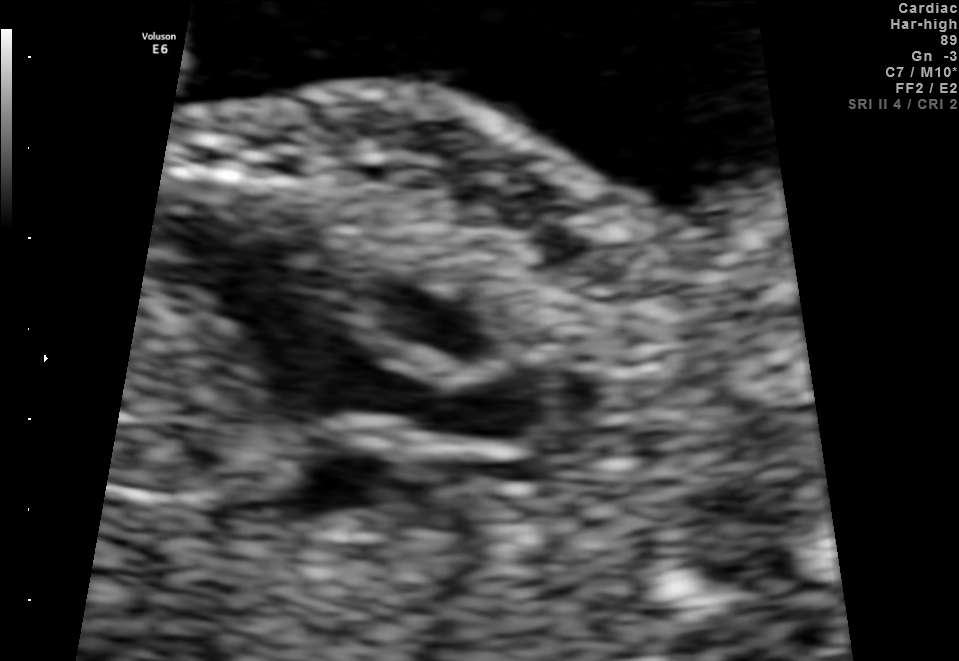
This is a 2D ultrasound frame. Does it show fetal abdomen, fetal brain, fetal femur, fetal thorax, maternal cervix, or other? If it's fetal brain and one of the three standard brain planes (trans-thalamic, trans-cerebellum, trans-ventricular), name which.

Other